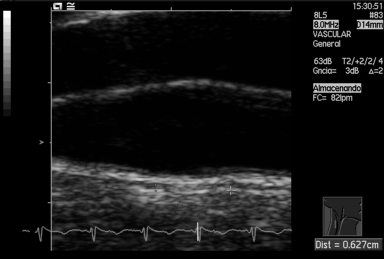
Identify the standard plane in this ultrasound image: fetal abdomen, fetal brain, fetal femur, fetal thorax, maternal cervix, or other. If it's fetal brain and one of the three standard brain planes (trans-thalamic, trans-cerebellum, trans-ventricular), name which.

Other